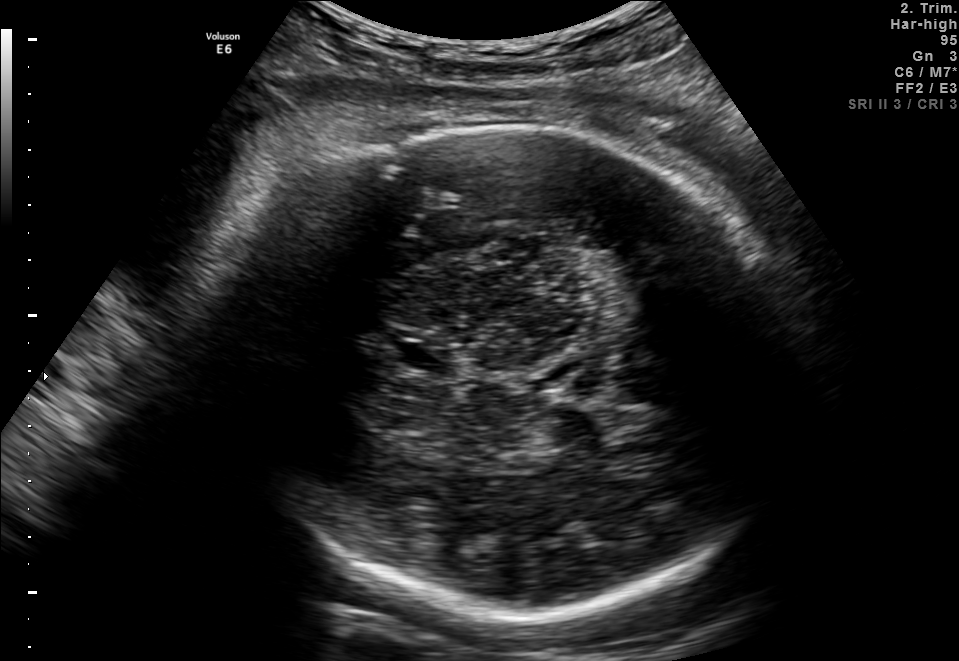
Fetal brain, trans-thalamic plane. Give [x1,y1,x2,y2] bounding boxes for each visible structure among: fetal head, CSP, LV.

Head: [227,129,798,614]
CSP: [400,340,455,375]